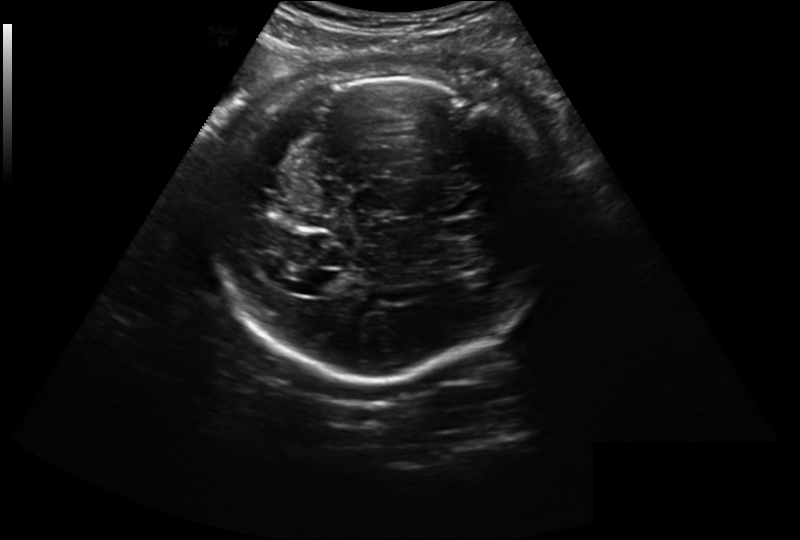
Fetal head ultrasound. Image width: 208.4 mm. Locate the fetal head.

Head: [219,74,546,381]